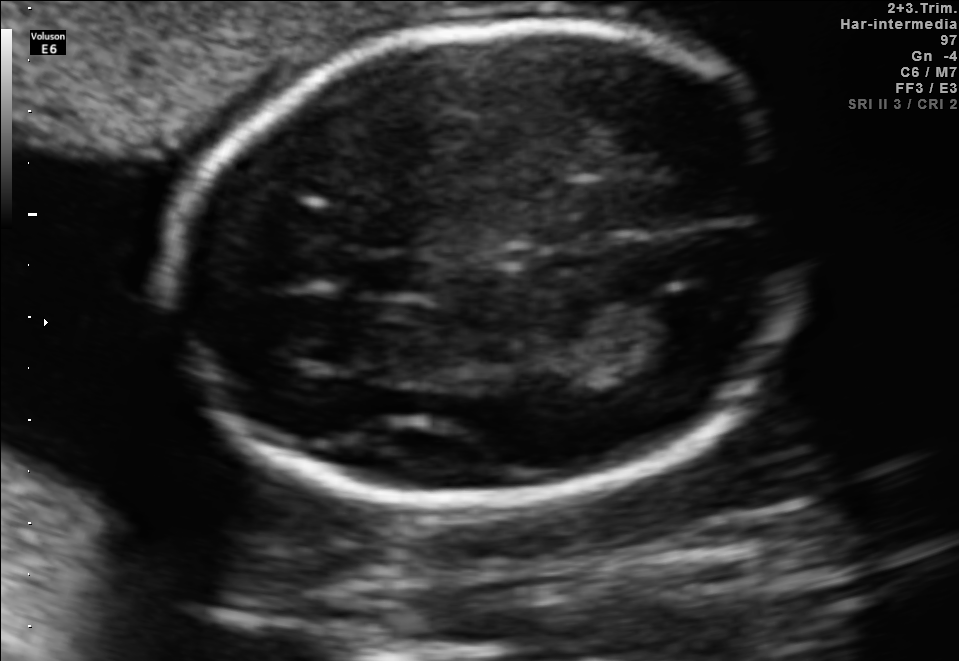
Fetal brain, trans-thalamic plane. Locate the fetal head.

Head: [170,21,801,506]